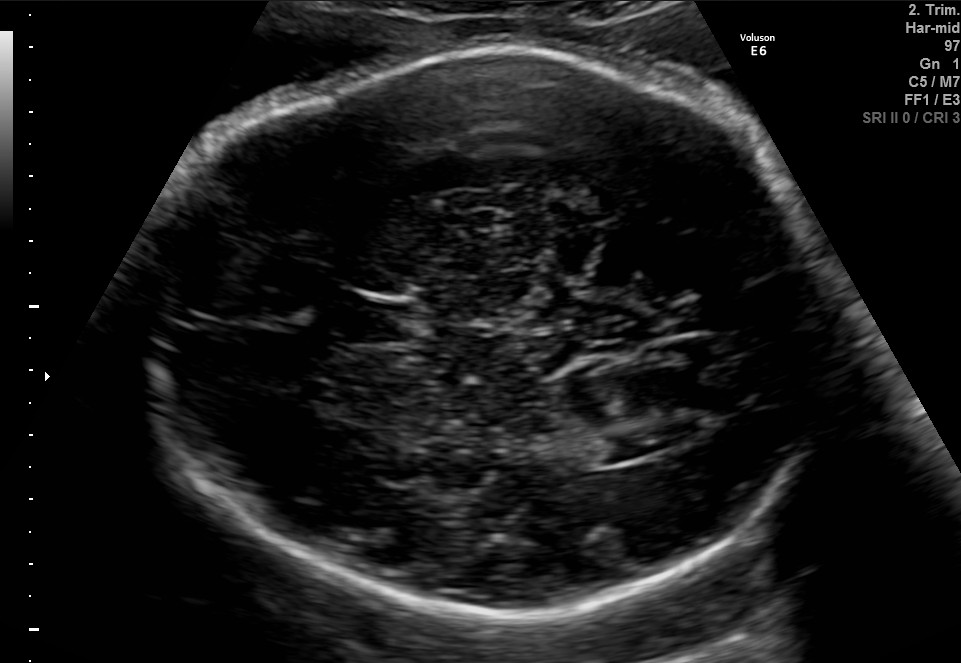
Identify the standard plane in this ultrasound image: fetal abdomen, fetal brain, fetal femur, fetal thorax, maternal cervix, or other. If it's fetal brain and one of the three standard brain planes (trans-thalamic, trans-cerebellum, trans-ventricular), name which.

Fetal brain (trans-ventricular plane)